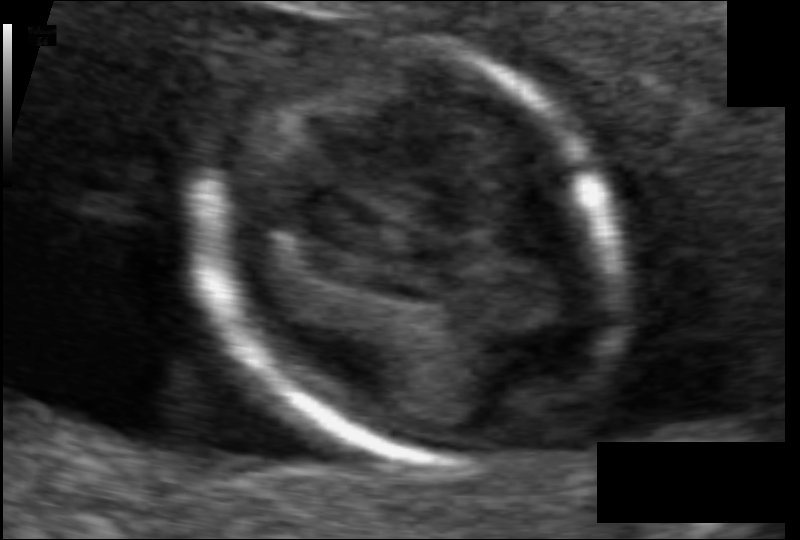
Fetal head ultrasound. Image width: 48.9 mm. Where is the fetal head?

Head bounding box: [215,36,620,465]